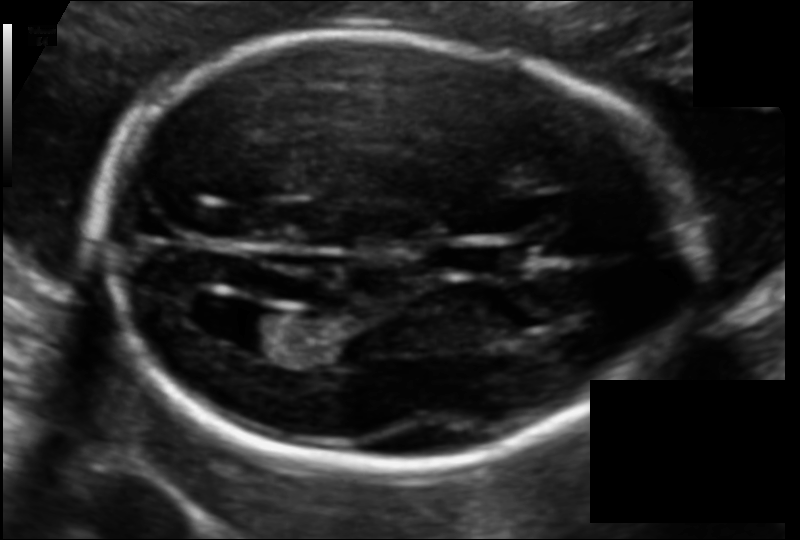
In this fetal head ultrasound, give the bounding box of the lateral ventricle. Image width: 86.6 mm.

[219,304,301,364]